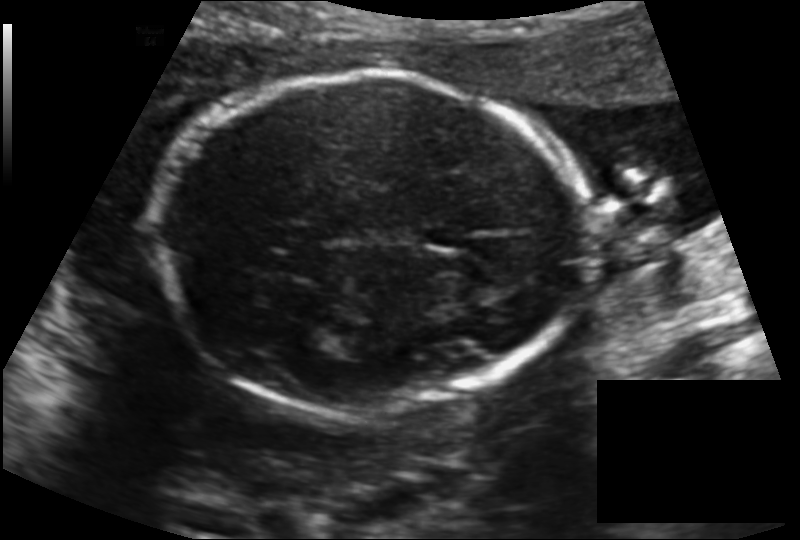
Fetal head ultrasound. Image width: 116.2 mm. Locate the fetal head and, if visible, the cavum septum pellucidum (CSP) and lateral ventricle (LV). Give bounding boxes as [x1,y1,x2,y2].

Head: [156,72,592,416]
CSP: [422,222,469,251]